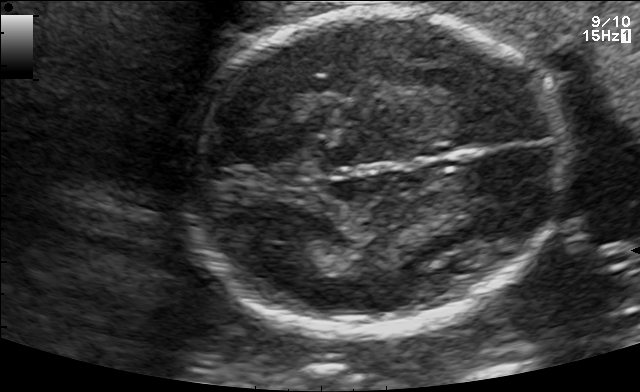
In this fetal brain, trans-thalamic plane, give the bounding box of the fetal head.

[181,10,570,330]